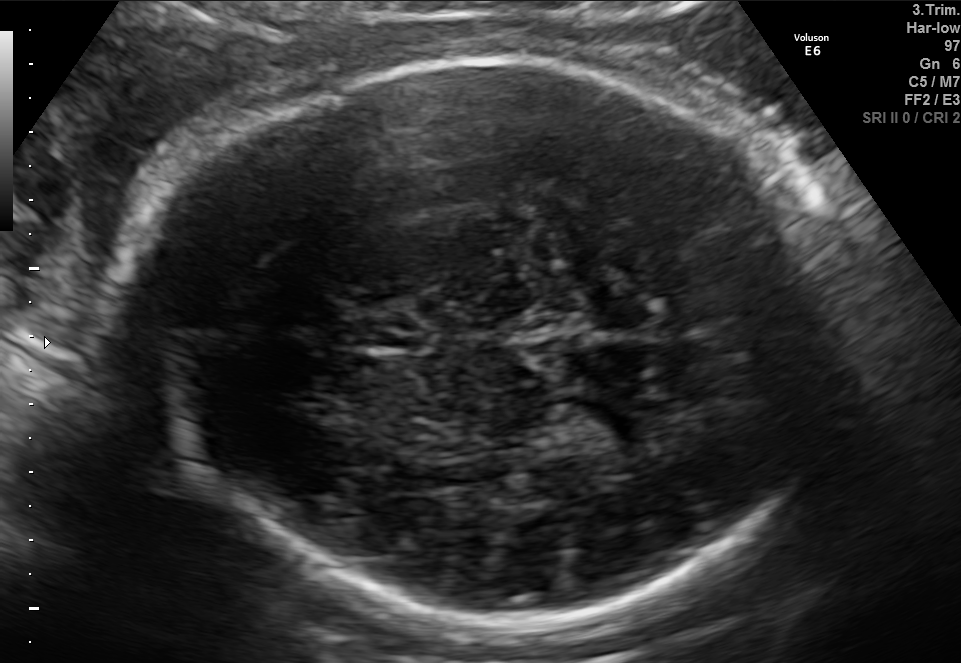
Fetal brain, trans-thalamic plane. Where is the fetal head?

Head bounding box: [123,57,844,620]